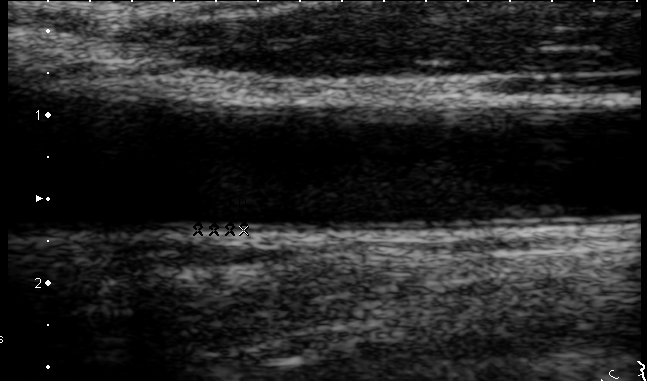
Which standard ultrasound plane is shown: fetal abdomen, fetal brain, fetal femur, fetal thorax, maternal cervix, or other? If it's fetal brain and one of the three standard brain planes (trans-thalamic, trans-cerebellum, trans-ventricular), name which.

Other